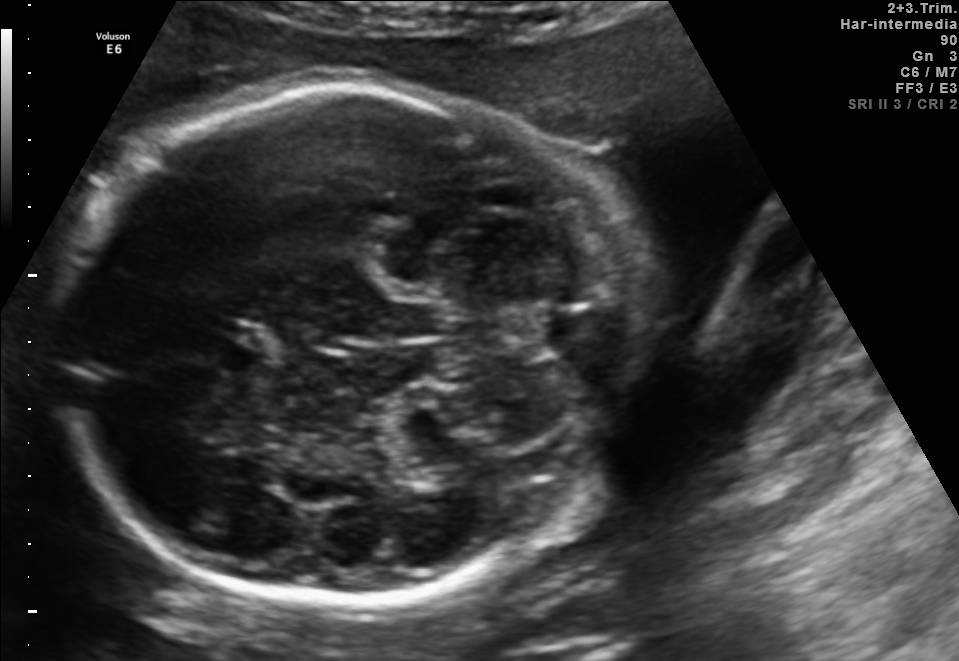
In this fetal brain, trans-cerebellum plane, give bounding boxes for the head outline, cavum septum pellucidum (CSP), and lateral ventricle (LV), where visible.

Head: [51,85,616,608]